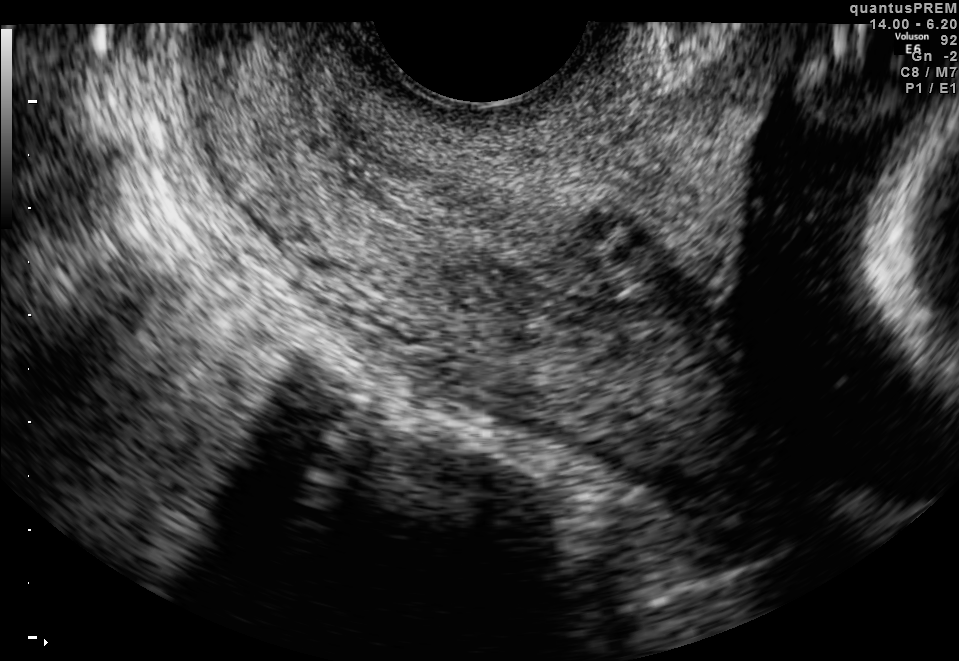
Classify this ultrasound image as one of these — fetal abdomen, fetal brain, fetal femur, fetal thorax, maternal cervix, or other. If it's fetal brain and one of the three standard brain planes (trans-thalamic, trans-cerebellum, trans-ventricular), name which.

Maternal cervix